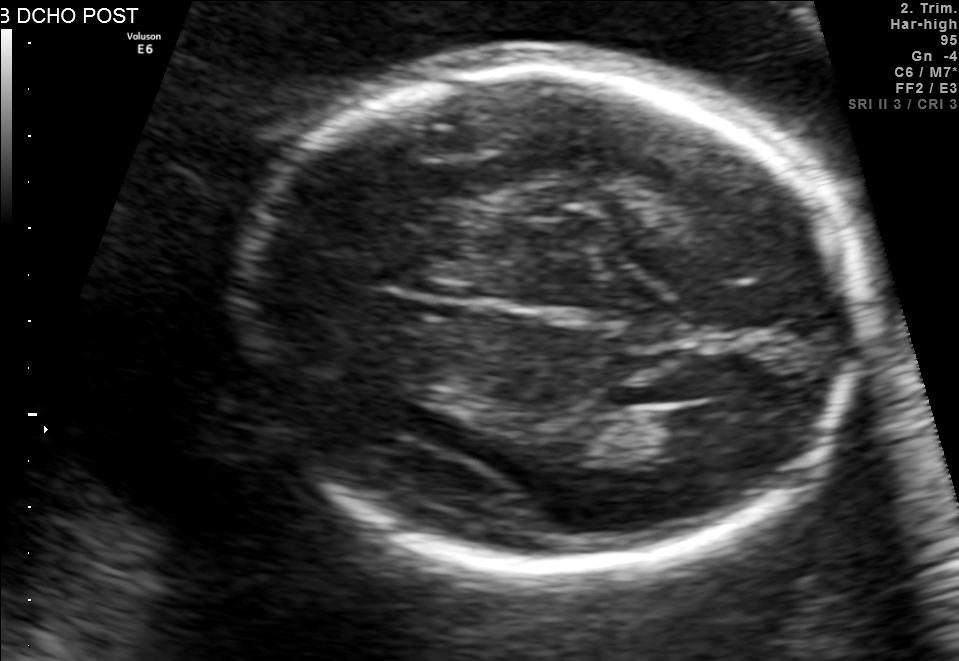
In this fetal brain, trans-thalamic plane, give bounding boxes for the head outline, cavum septum pellucidum (CSP), and lateral ventricle (LV), where visible.

Head: [239,66,856,573]
Lateral ventricle: [642,397,753,458]